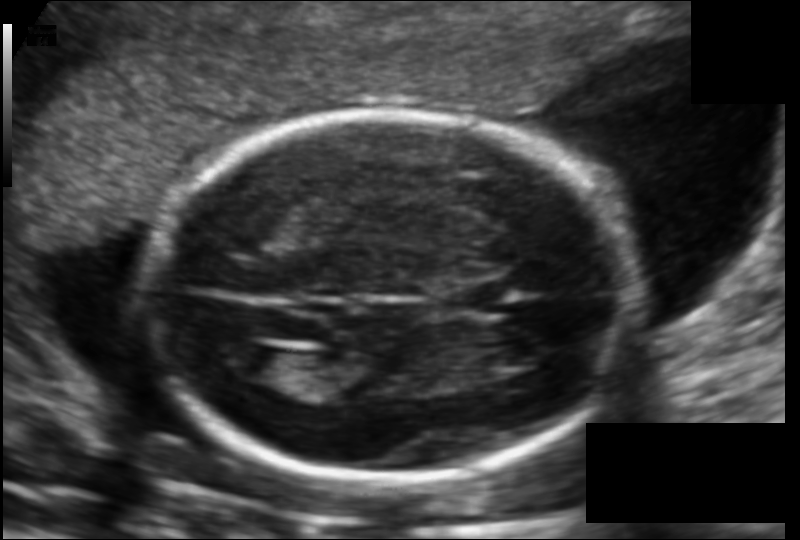
In this fetal head ultrasound, give the bounding box of the lateral ventricle. Image width: 98.4 mm.

[215,336,286,387]